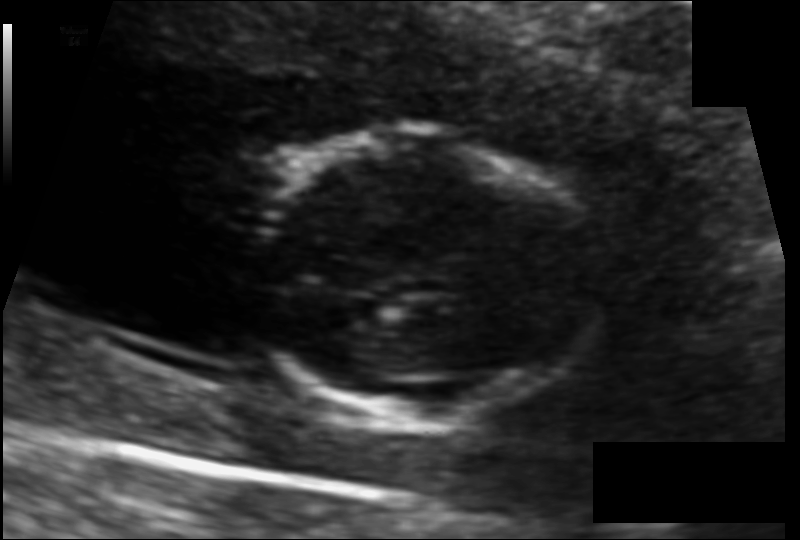
Estimate the fetal head circumference from this 2D ultrasound.

Head circumference: 94.3 mm (image width 72.8 mm).